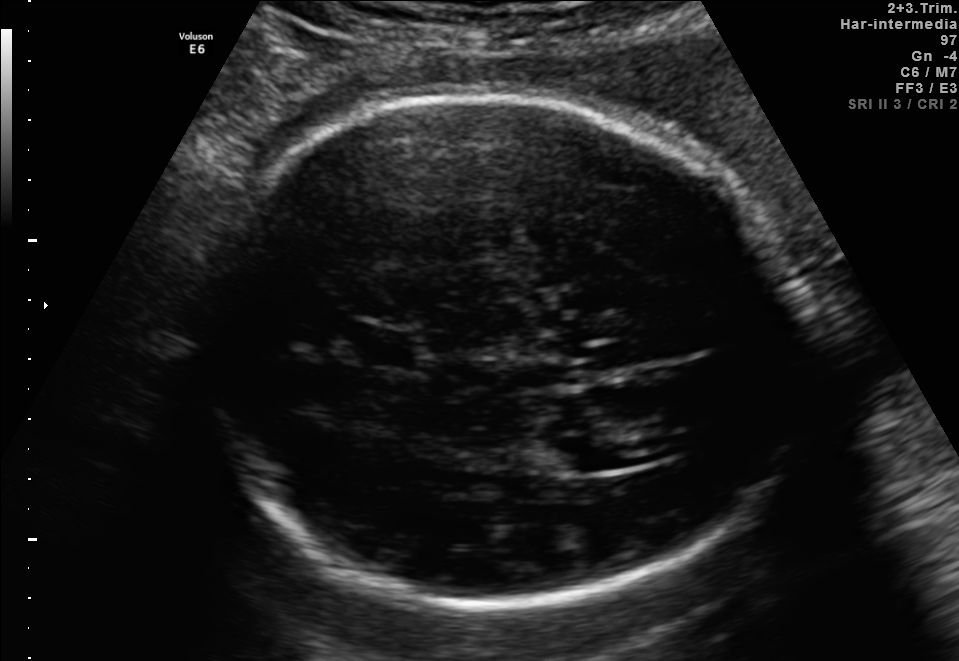
Classify this ultrasound image as one of these — fetal abdomen, fetal brain, fetal femur, fetal thorax, maternal cervix, or other. If it's fetal brain and one of the three standard brain planes (trans-thalamic, trans-cerebellum, trans-ventricular), name which.

Fetal brain (trans-ventricular plane)